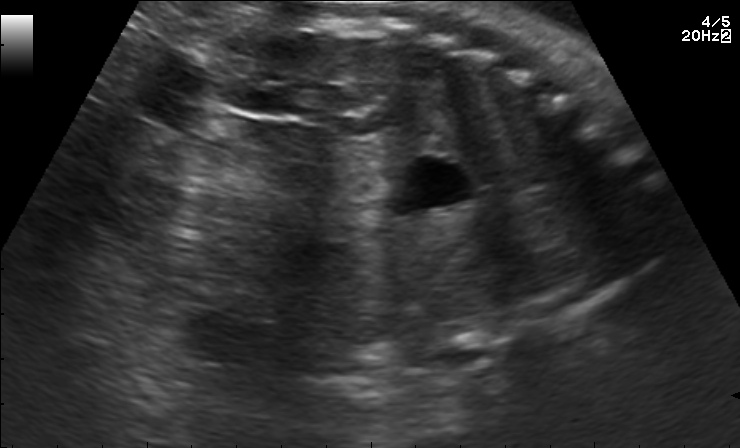
Which standard ultrasound plane is shown: fetal abdomen, fetal brain, fetal femur, fetal thorax, maternal cervix, or other? If it's fetal brain and one of the three standard brain planes (trans-thalamic, trans-cerebellum, trans-ventricular), name which.

Other